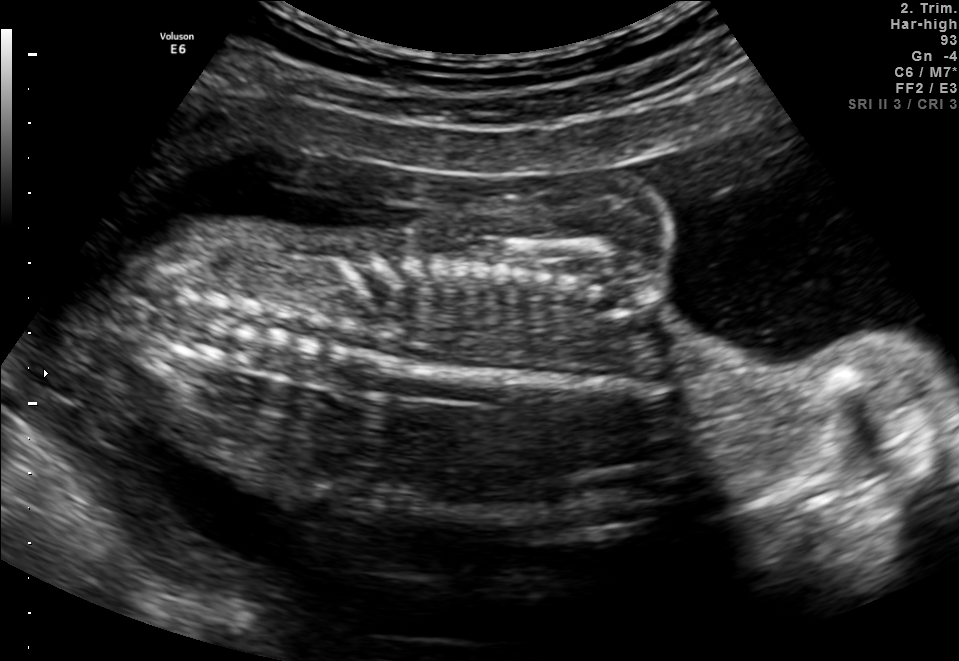
Which standard ultrasound plane is shown: fetal abdomen, fetal brain, fetal femur, fetal thorax, maternal cervix, or other? If it's fetal brain and one of the three standard brain planes (trans-thalamic, trans-cerebellum, trans-ventricular), name which.

Other